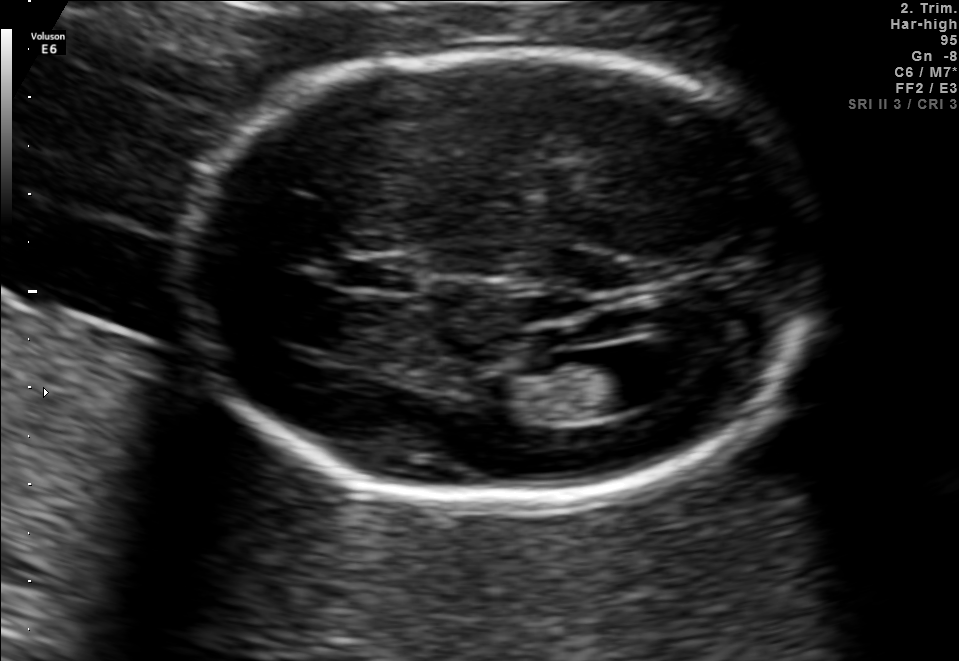
Fetal brain, trans-ventricular plane. Locate the cavum septum pellucidum.

CSP: [326,251,429,300]